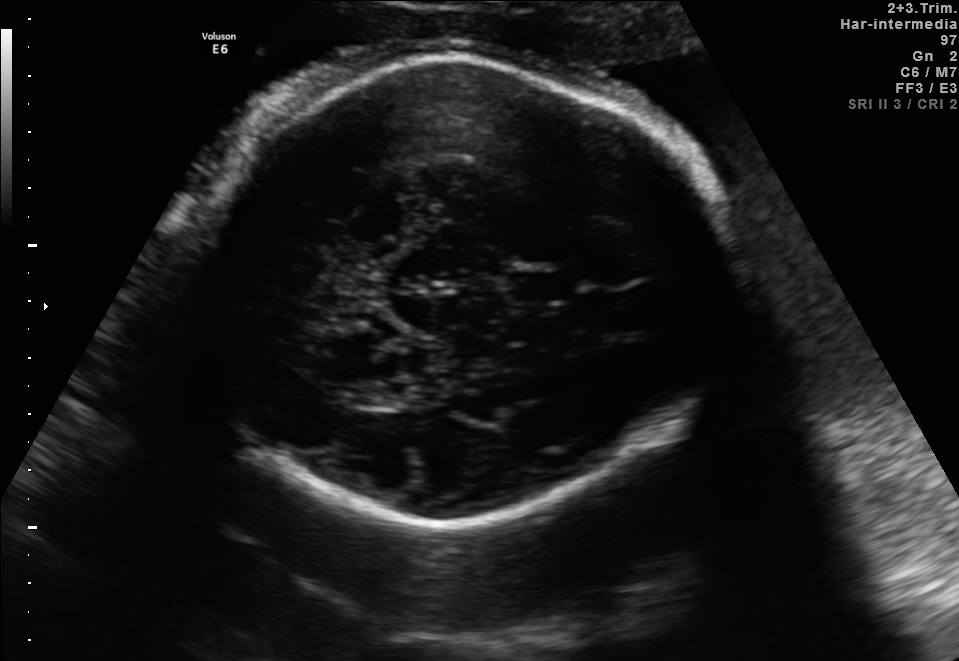
Fetal brain, trans-thalamic plane. Locate the fetal head and, if visible, the cavum septum pellucidum (CSP) and lateral ventricle (LV). Give bounding boxes as [x1,y1,x2,y2].

Head: [183,54,724,523]
CSP: [506,273,568,300]
Lateral ventricle: [350,383,408,409]